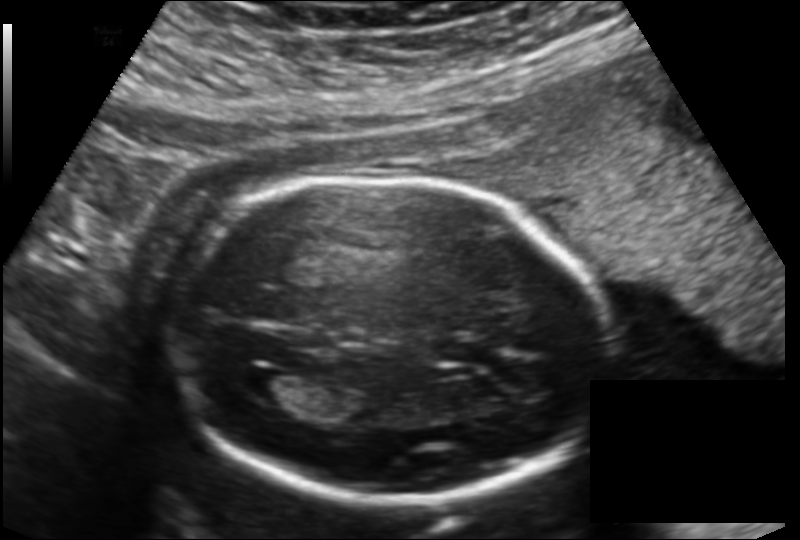
Estimate the fetal head circumference from this 2D ultrasound. Image width: 120.4 mm.

Head circumference: 183.0 mm.